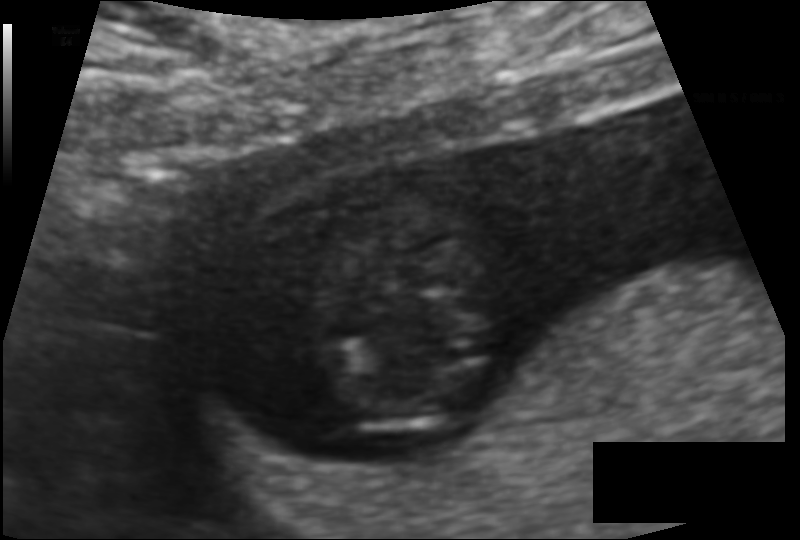
In this fetal head ultrasound, give bounding boxes for the head outline, cavum septum pellucidum (CSP), and lateral ventricle (LV), where visible. Image width: 75.5 mm.

Head: [308,199,504,435]